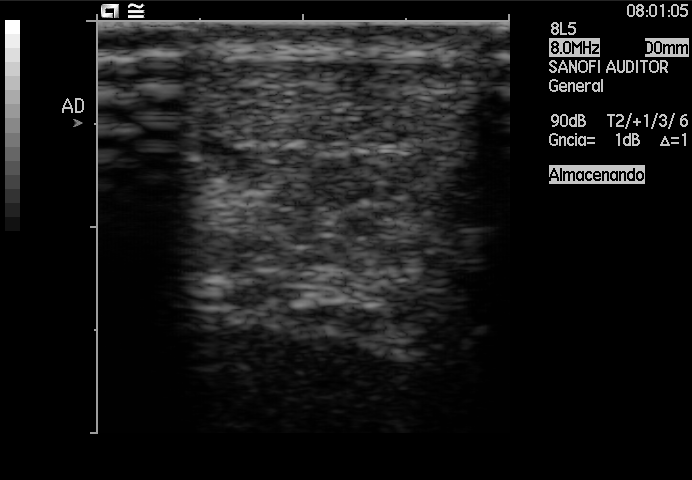
Which standard ultrasound plane is shown: fetal abdomen, fetal brain, fetal femur, fetal thorax, maternal cervix, or other? If it's fetal brain and one of the three standard brain planes (trans-thalamic, trans-cerebellum, trans-ventricular), name which.

Other